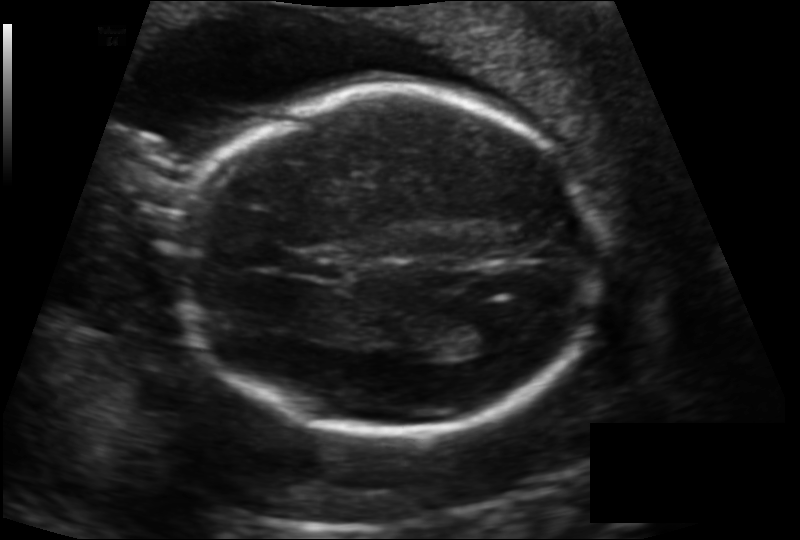
In this fetal head ultrasound, give the bounding box of the fetal head. Image width: 113.2 mm.

[175,87,603,435]